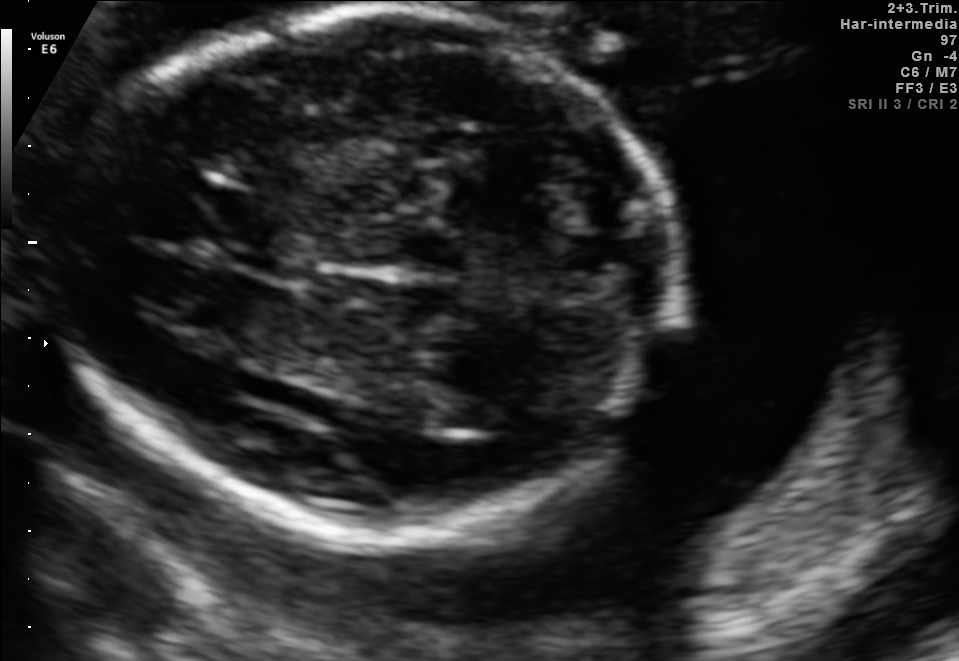
Fetal brain, trans-thalamic plane. Locate the cavum septum pellucidum.

CSP: [187,183,316,279]